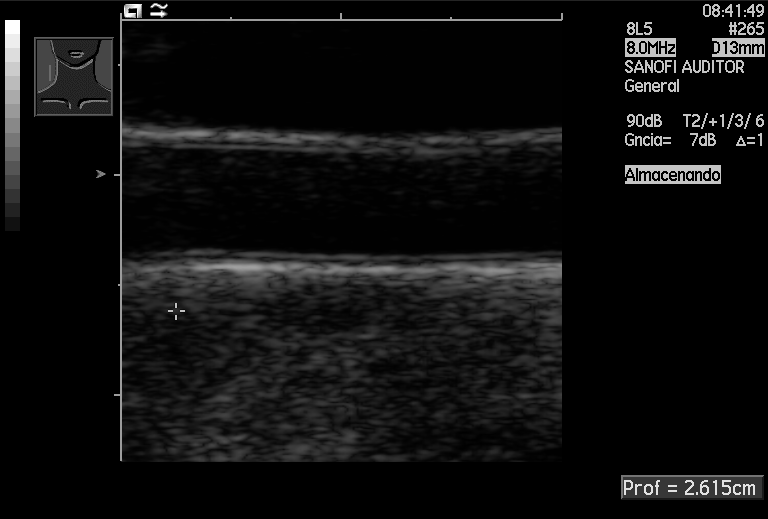
Classify this ultrasound image as one of these — fetal abdomen, fetal brain, fetal femur, fetal thorax, maternal cervix, or other. If it's fetal brain and one of the three standard brain planes (trans-thalamic, trans-cerebellum, trans-ventricular), name which.

Other